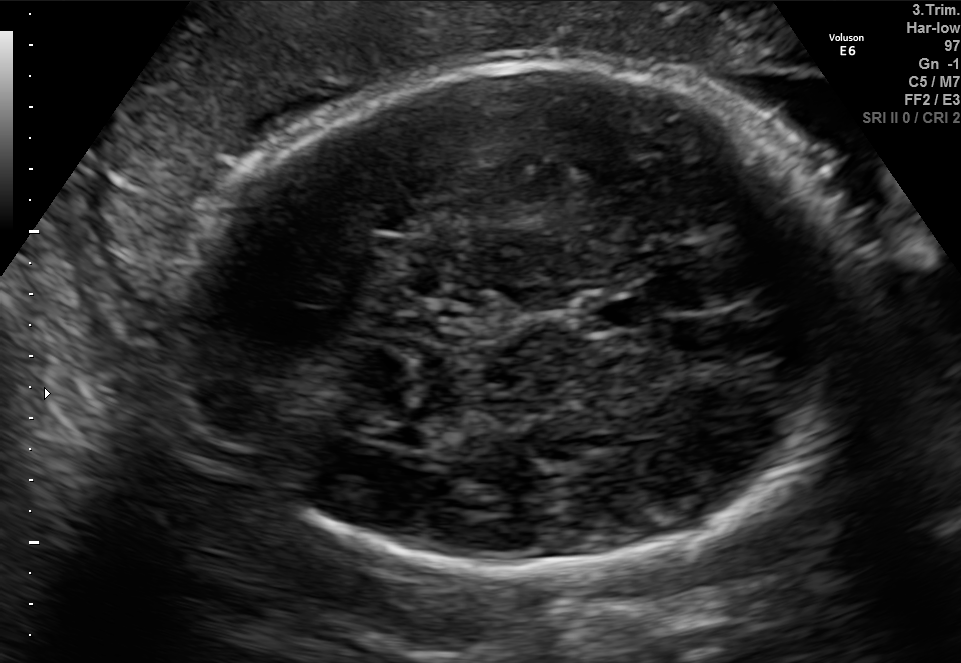
Fetal brain, trans-thalamic plane. Where is the fetal head?

Head bounding box: [191,57,862,574]